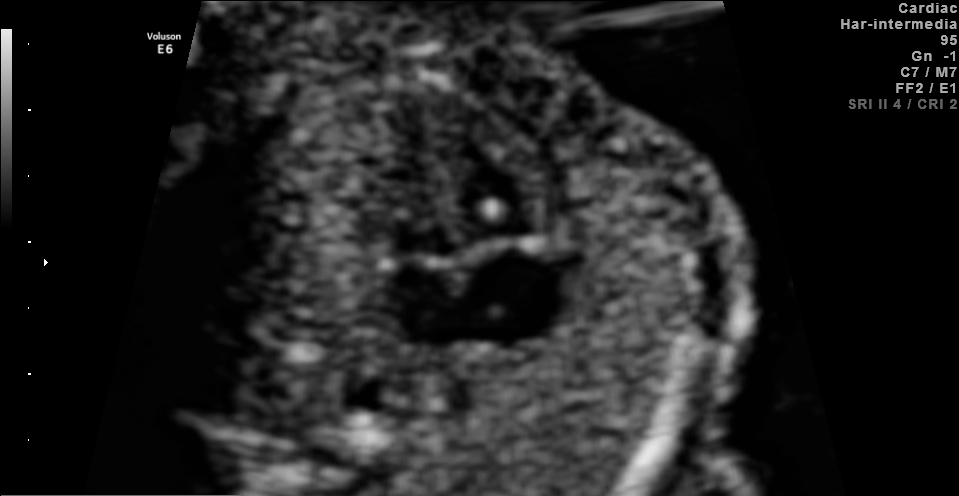
This is a 2D ultrasound frame. Does it show fetal abdomen, fetal brain, fetal femur, fetal thorax, maternal cervix, or other? If it's fetal brain and one of the three standard brain planes (trans-thalamic, trans-cerebellum, trans-ventricular), name which.

Fetal thorax